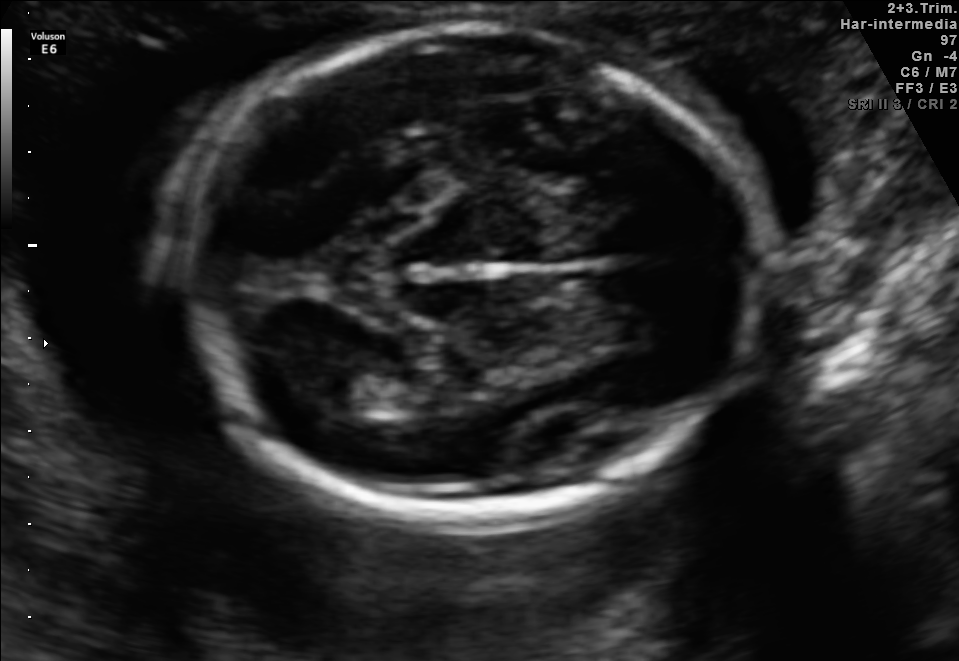
In this fetal brain, trans-thalamic plane, give the bounding box of the fetal head.

[183,27,768,518]